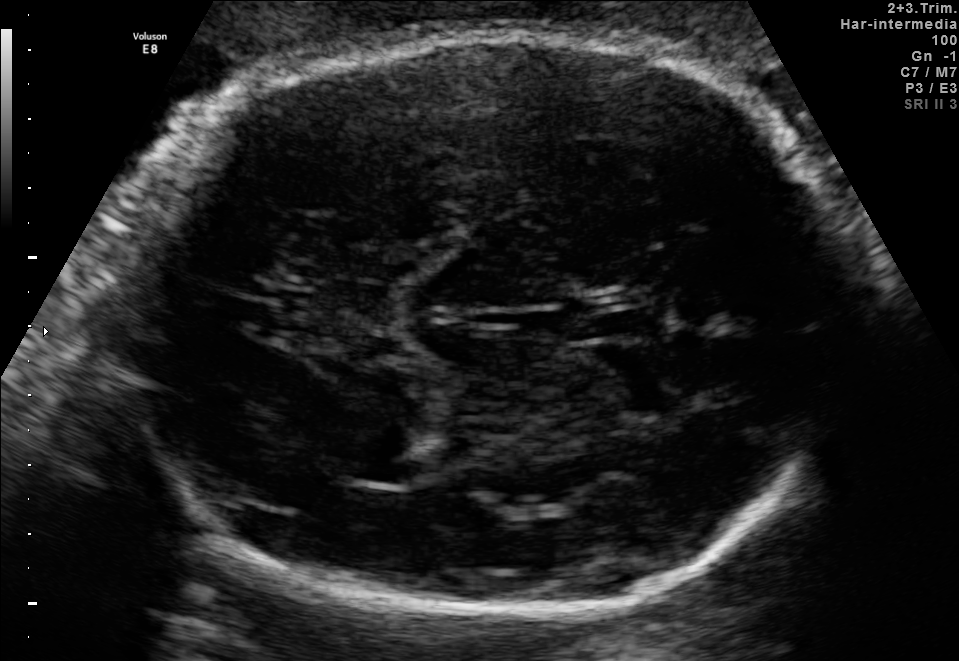
Fetal brain, trans-thalamic plane. Where is the cavum septum pellucidum?

CSP bounding box: [581,307,639,342]